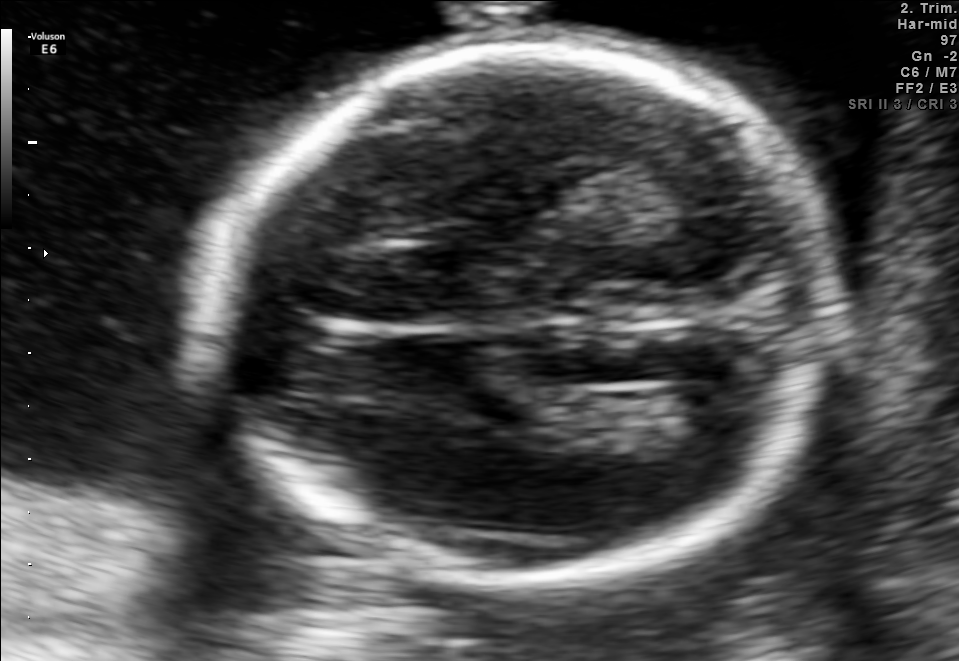
In this fetal brain, trans-ventricular plane, give the bounding box of the fetal head.

[218,39,841,590]